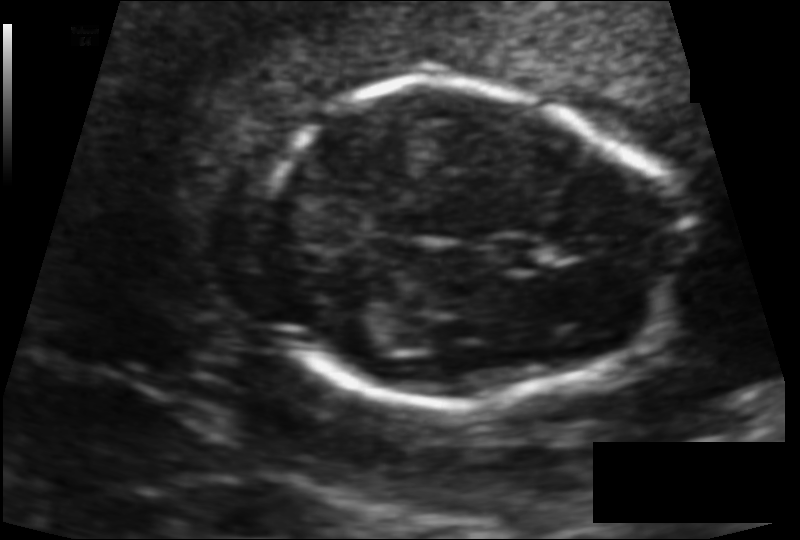
In this fetal head ultrasound, give the bounding box of the cavum septum pellucidum. Image width: 80.4 mm.

[492,240,543,270]